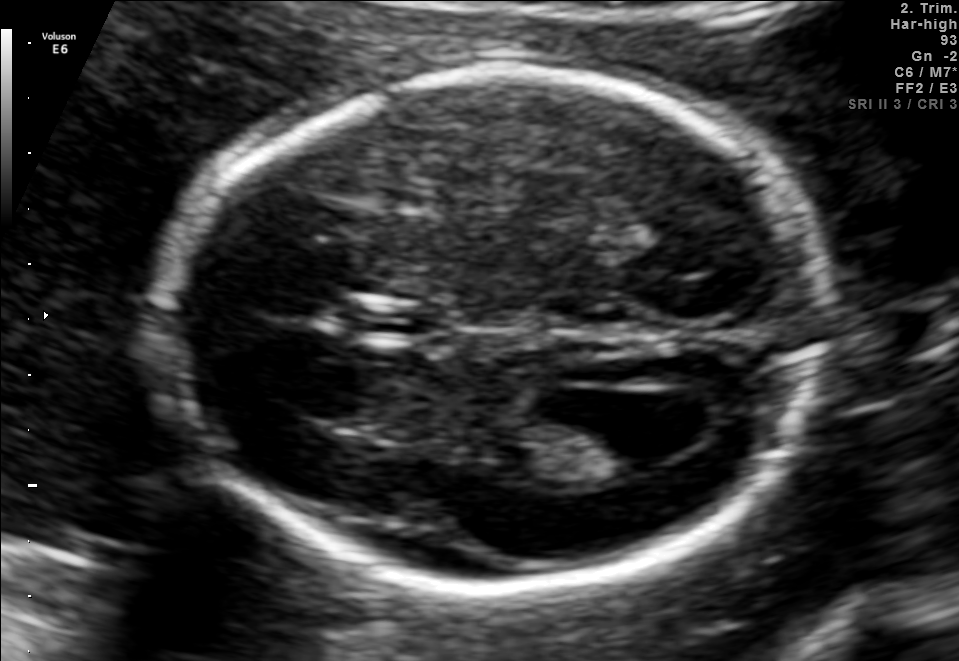
Fetal brain, trans-ventricular plane. Give [x1,y1,x2,y2] bounding boxes for each visible structure among: fetal head, CSP, LV.

Head: [162,62,845,599]
CSP: [333,291,462,358]
Lateral ventricle: [563,383,697,487]